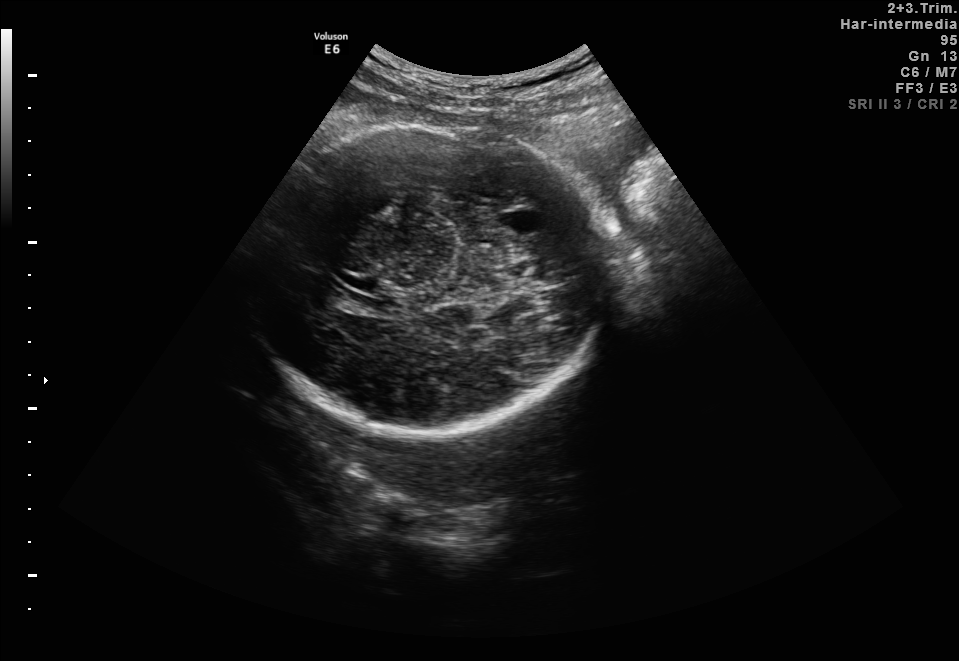
In this fetal brain, trans-thalamic plane, give bounding boxes for the head outline, cavum septum pellucidum (CSP), and lateral ventricle (LV), where visible.

Head: [246,125,603,436]